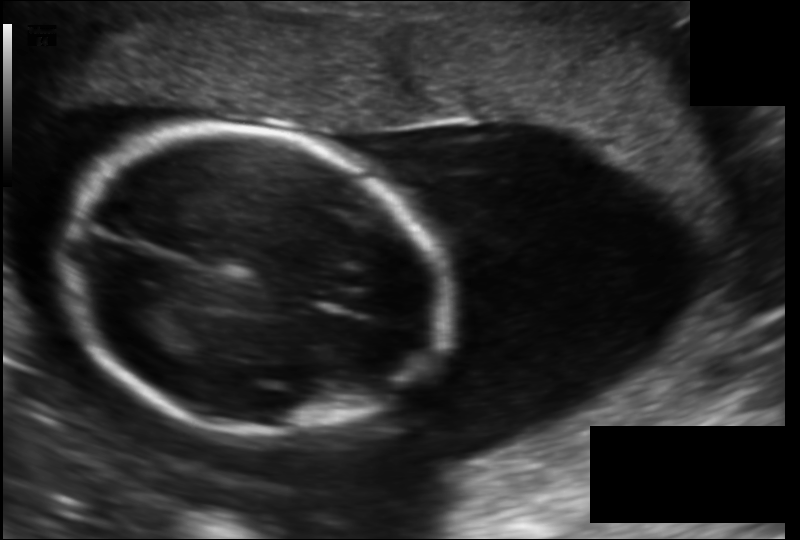
Fetal head ultrasound. Image width: 124.6 mm. Locate the fetal head and, if visible, the cavum septum pellucidum (CSP) and lateral ventricle (LV). Give bounding boxes as [x1,y1,x2,y2].

Head: [66,129,442,434]